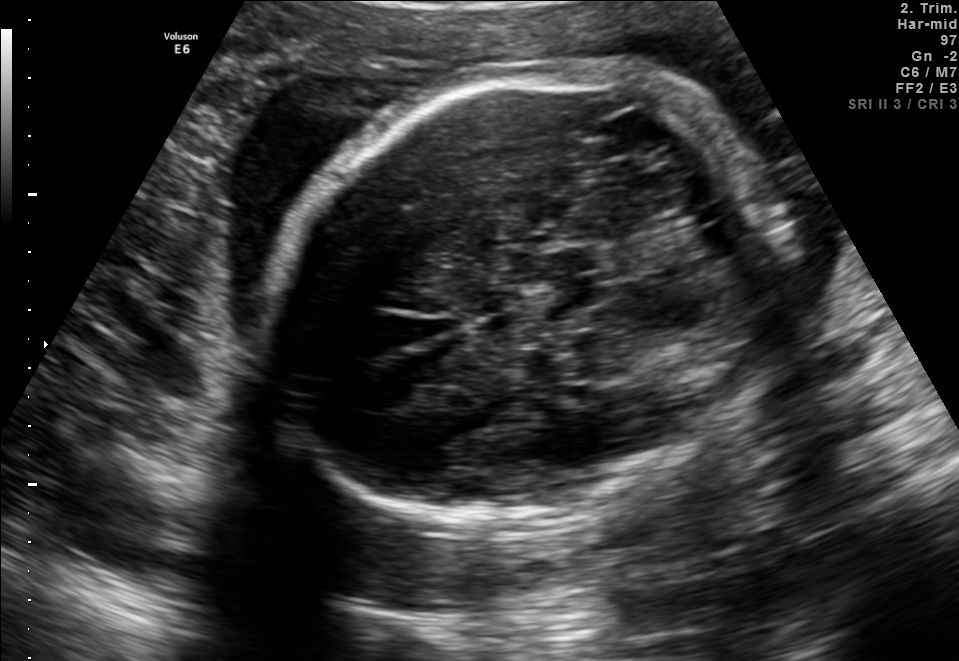
Fetal brain, trans-cerebellum plane. Give [x1,y1,x2,y2] bounding boxes for each visible structure among: fetal head, CSP, LV.

Head: [266,73,779,524]